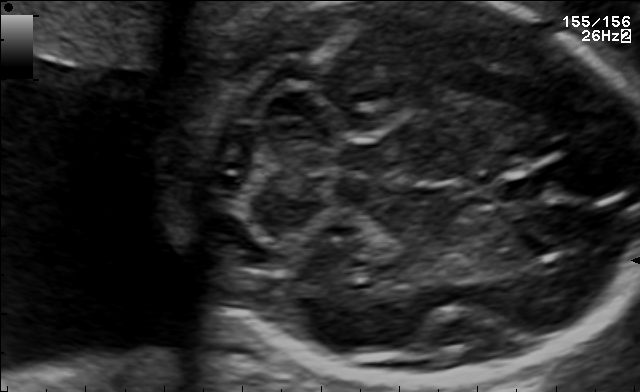
Fetal brain, trans-cerebellum plane. Where is the fetal head?

Head bounding box: [180,2,639,381]